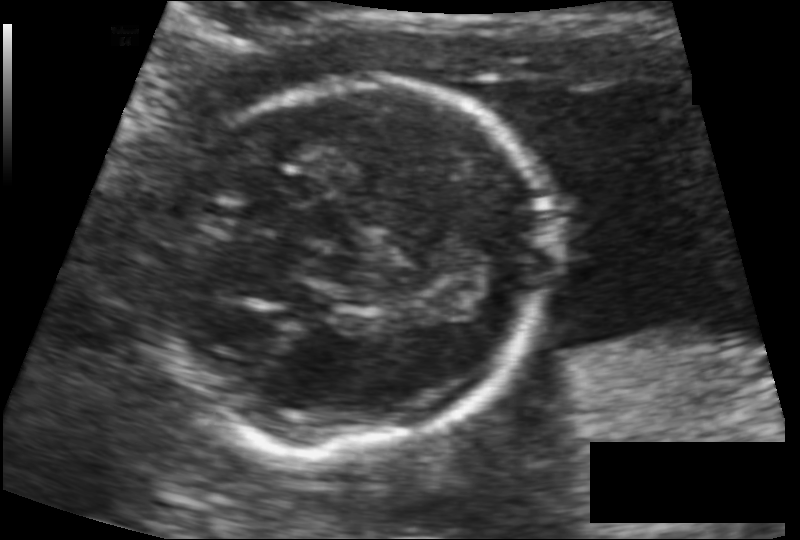
Fetal head ultrasound. Image width: 79.7 mm. Where is the fetal head?

Head bounding box: [162,80,553,449]